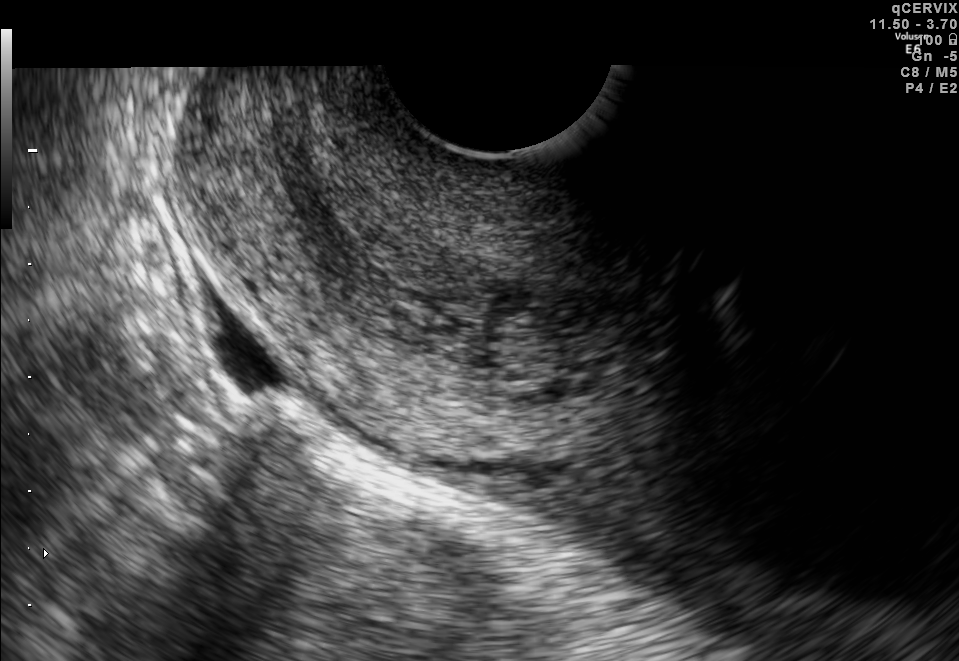
This is a 2D ultrasound frame. Does it show fetal abdomen, fetal brain, fetal femur, fetal thorax, maternal cervix, or other? If it's fetal brain and one of the three standard brain planes (trans-thalamic, trans-cerebellum, trans-ventricular), name which.

Maternal cervix